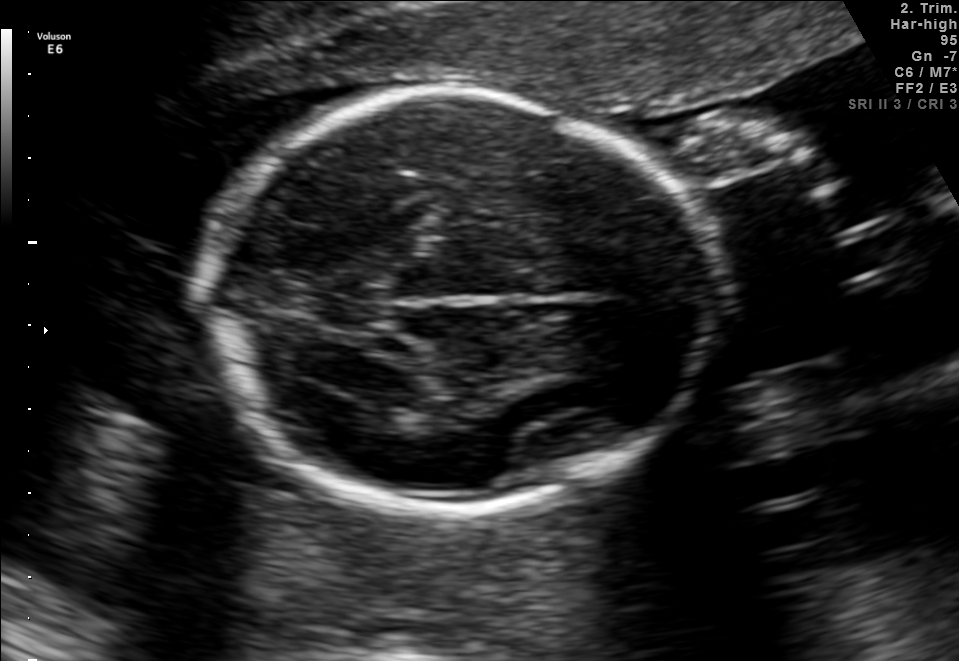
Fetal brain, trans-thalamic plane. Give [x1,y1,x2,y2] bounding boxes for each visible structure among: fetal head, CSP, LV.

Head: [202,93,711,508]
Lateral ventricle: [326,345,443,419]